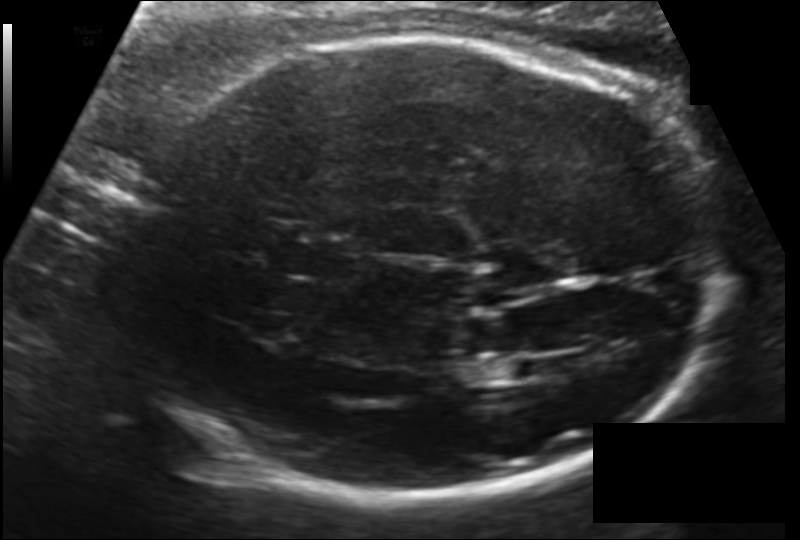
Fetal head ultrasound. Image width: 120.6 mm. Where is the lateral ventricle?

Lateral ventricle bounding box: [510,353,556,384]